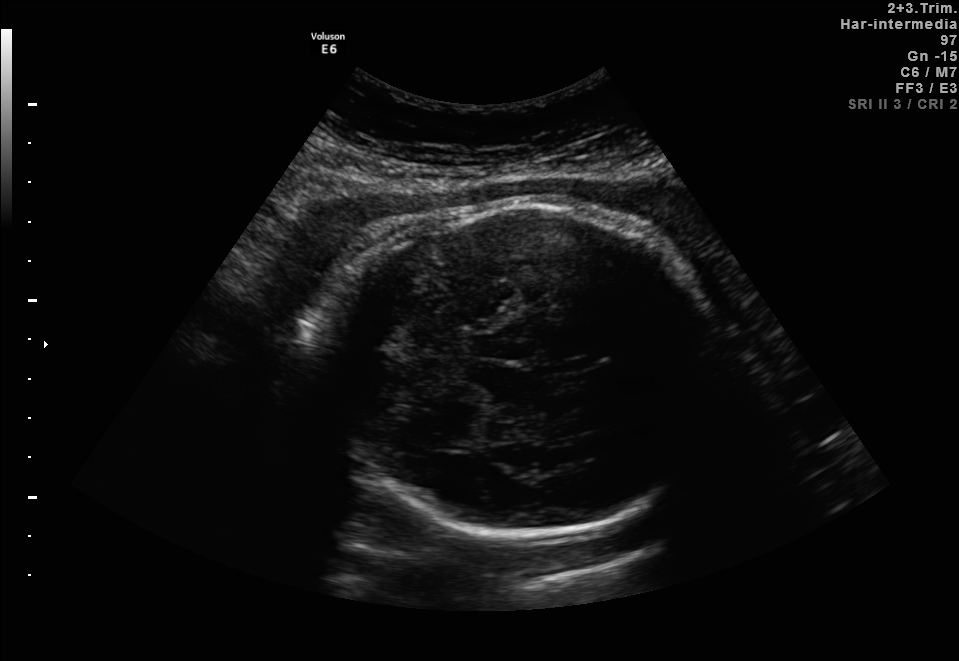
Fetal brain, trans-thalamic plane. Where is the fetal head?

Head bounding box: [310,198,721,539]